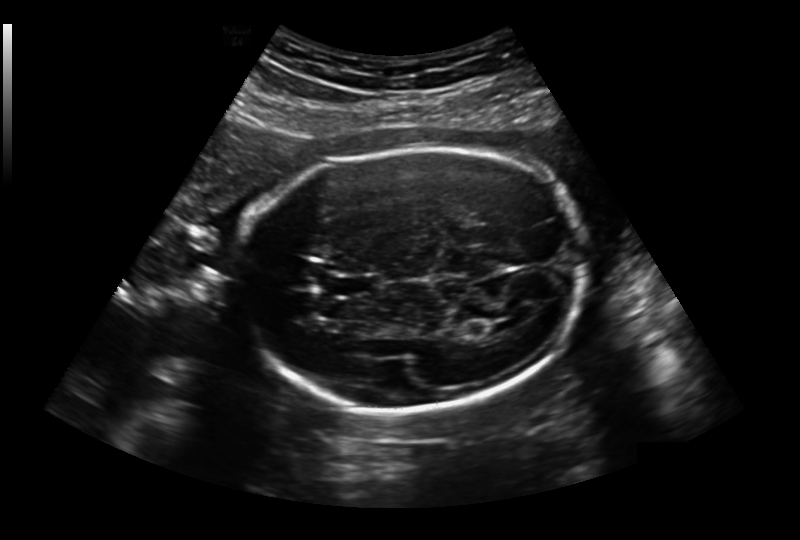
What is the fetal head circumference? Image width is 188.7 mm.

231.5 mm